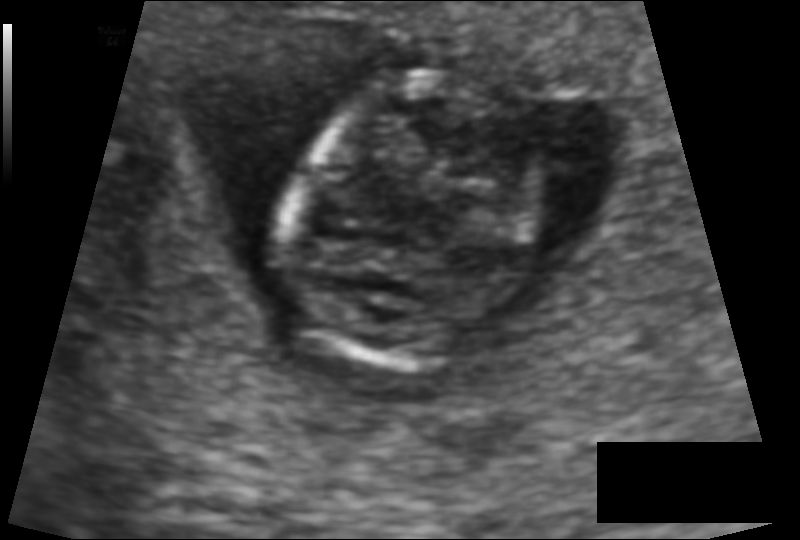
Fetal head ultrasound. Image width: 72.8 mm. Where is the fetal head?

Head bounding box: [285,73,531,368]